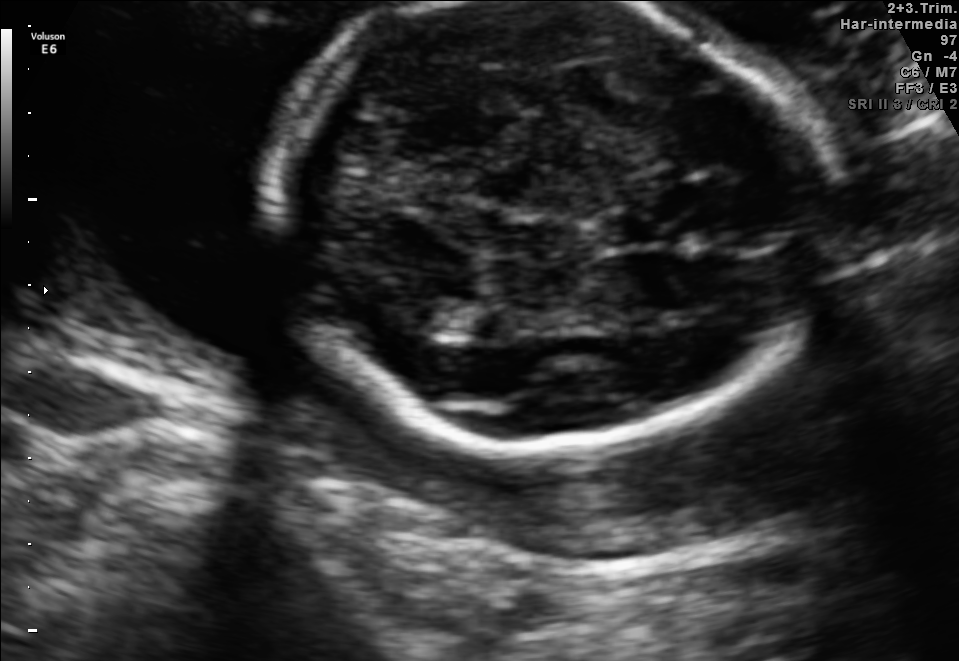
Which standard ultrasound plane is shown: fetal abdomen, fetal brain, fetal femur, fetal thorax, maternal cervix, or other? If it's fetal brain and one of the three standard brain planes (trans-thalamic, trans-cerebellum, trans-ventricular), name which.

Fetal brain (trans-thalamic plane)